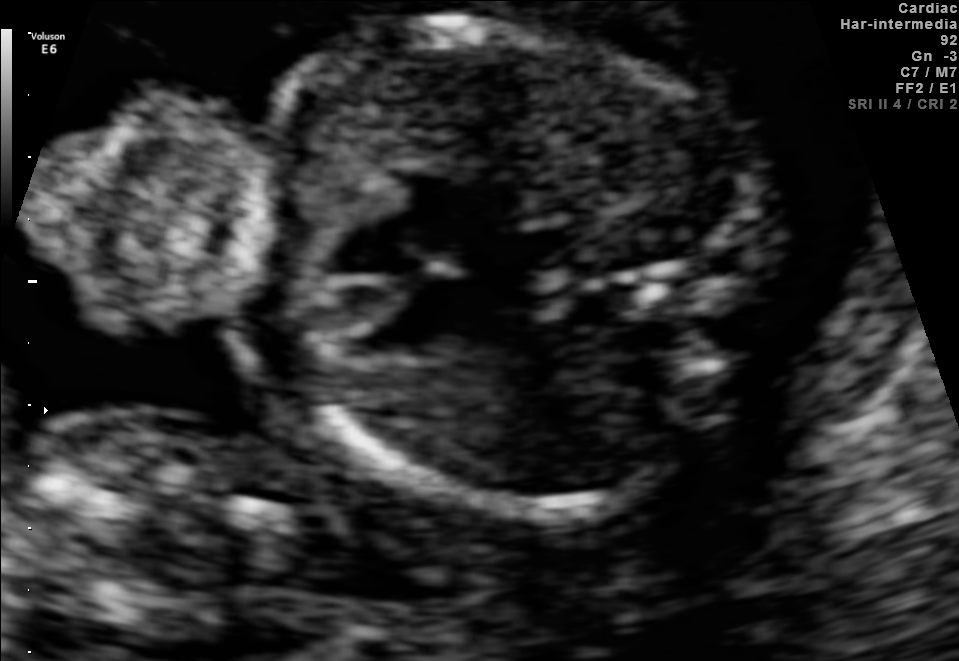
This is a 2D ultrasound frame. Does it show fetal abdomen, fetal brain, fetal femur, fetal thorax, maternal cervix, or other? If it's fetal brain and one of the three standard brain planes (trans-thalamic, trans-cerebellum, trans-ventricular), name which.

Fetal thorax